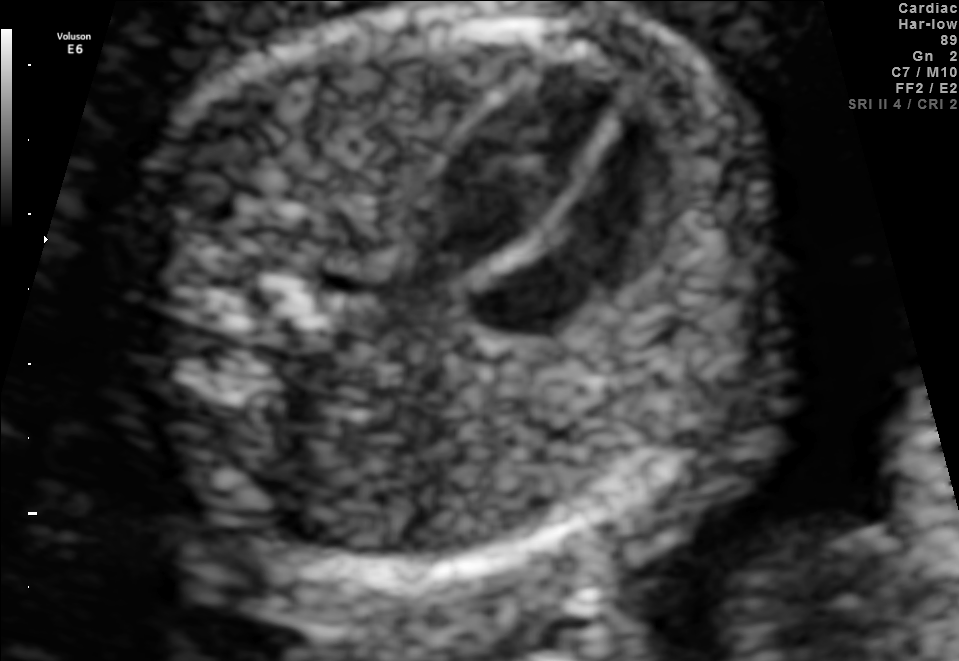
Which standard ultrasound plane is shown: fetal abdomen, fetal brain, fetal femur, fetal thorax, maternal cervix, or other? If it's fetal brain and one of the three standard brain planes (trans-thalamic, trans-cerebellum, trans-ventricular), name which.

Fetal thorax